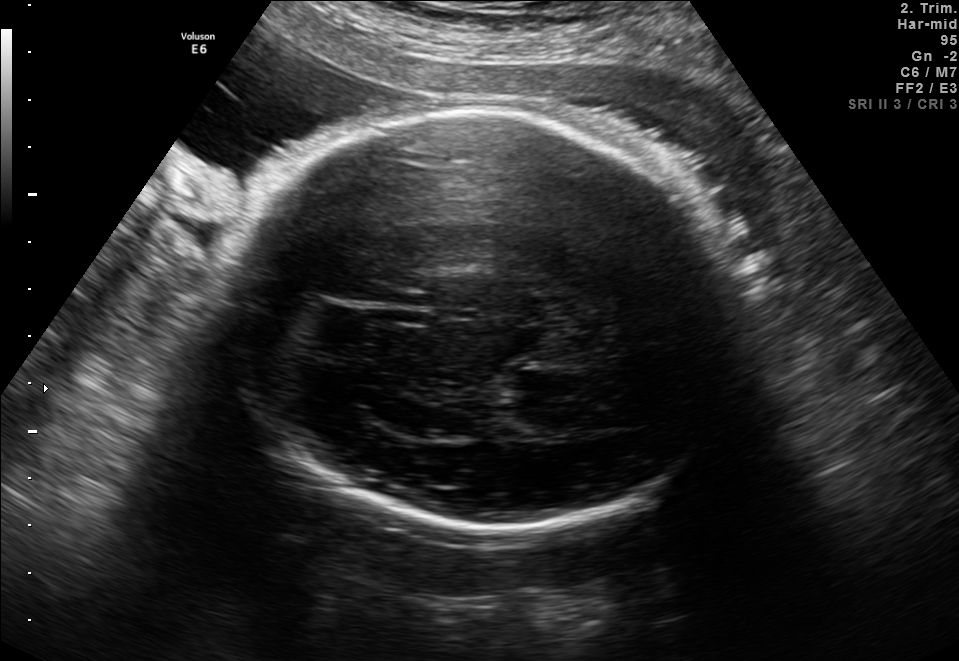
Fetal brain, trans-thalamic plane. Locate the fetal head.

Head: [233,112,738,535]